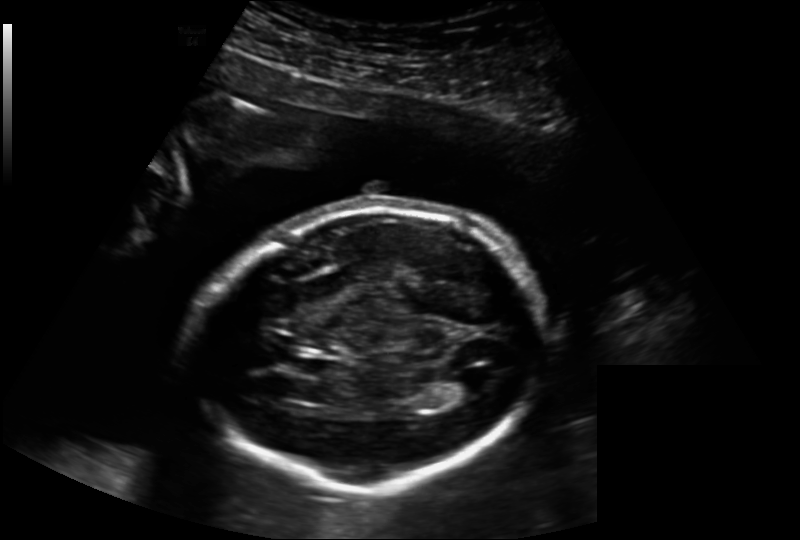
In this fetal head ultrasound, give the bounding box of the lateral ventricle. Image width: 161.7 mm.

[445,367,490,404]